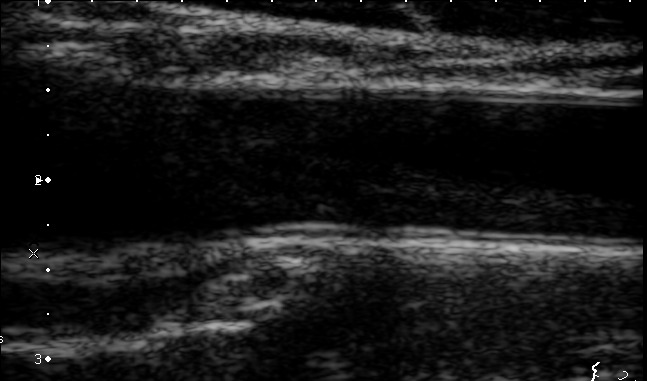
Classify this ultrasound image as one of these — fetal abdomen, fetal brain, fetal femur, fetal thorax, maternal cervix, or other. If it's fetal brain and one of the three standard brain planes (trans-thalamic, trans-cerebellum, trans-ventricular), name which.

Other